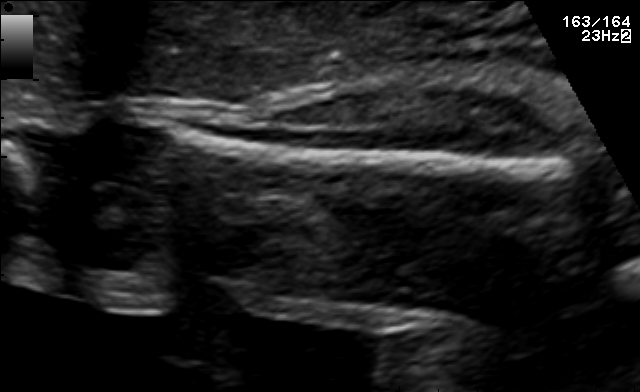
Which standard ultrasound plane is shown: fetal abdomen, fetal brain, fetal femur, fetal thorax, maternal cervix, or other? If it's fetal brain and one of the three standard brain planes (trans-thalamic, trans-cerebellum, trans-ventricular), name which.

Fetal femur